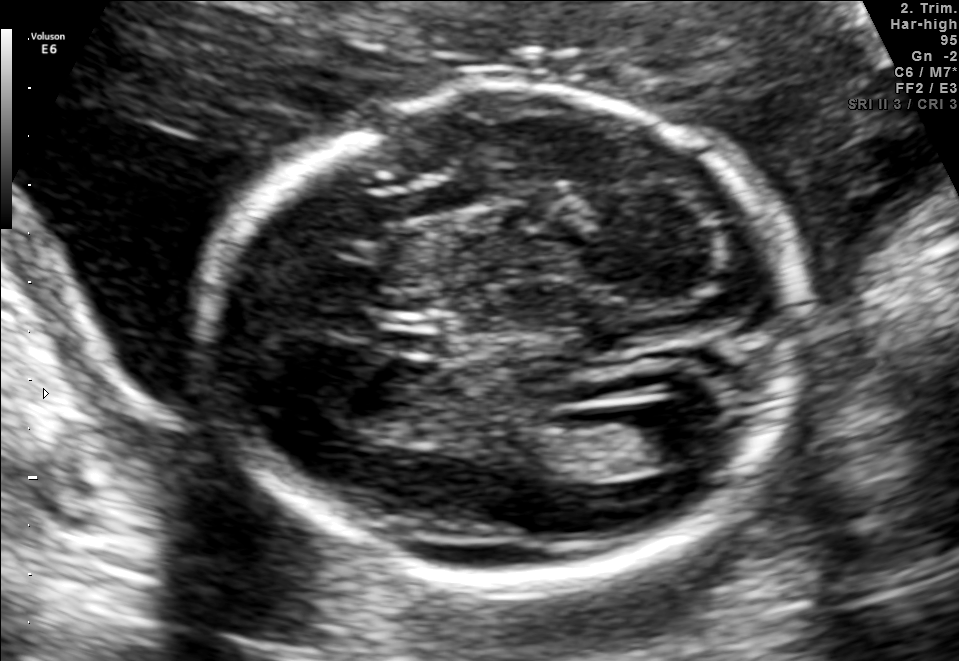
Fetal brain, trans-ventricular plane. Locate the fetal head and, if visible, the cavum septum pellucidum (CSP) and lateral ventricle (LV). Give bounding boxes as [x1,y1,x2,y2].

Head: [187,75,824,600]
CSP: [362,303,459,359]
Lateral ventricle: [611,401,715,475]